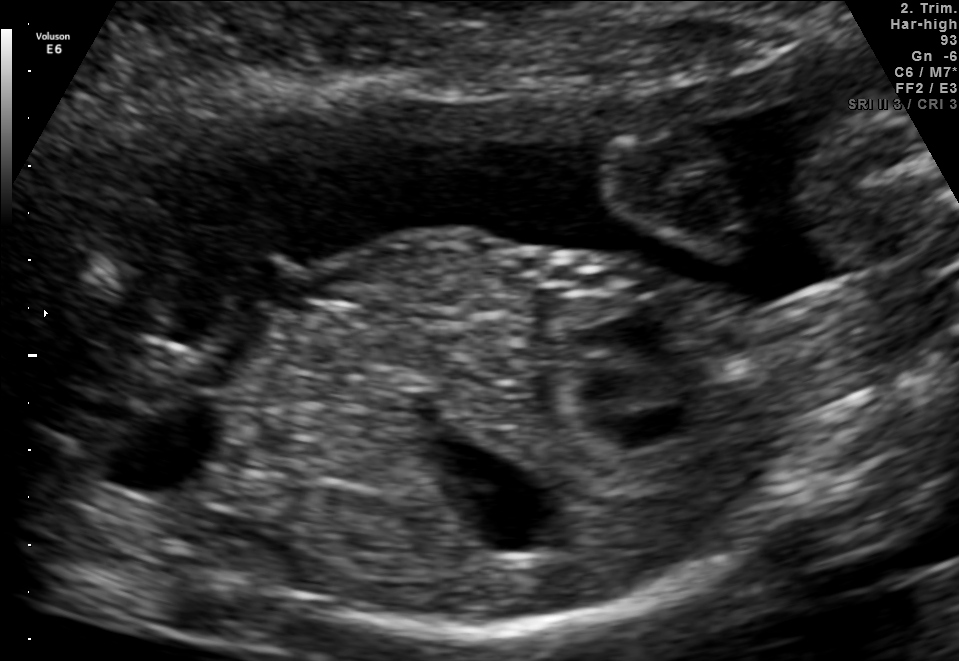
Which standard ultrasound plane is shown: fetal abdomen, fetal brain, fetal femur, fetal thorax, maternal cervix, or other? If it's fetal brain and one of the three standard brain planes (trans-thalamic, trans-cerebellum, trans-ventricular), name which.

Other